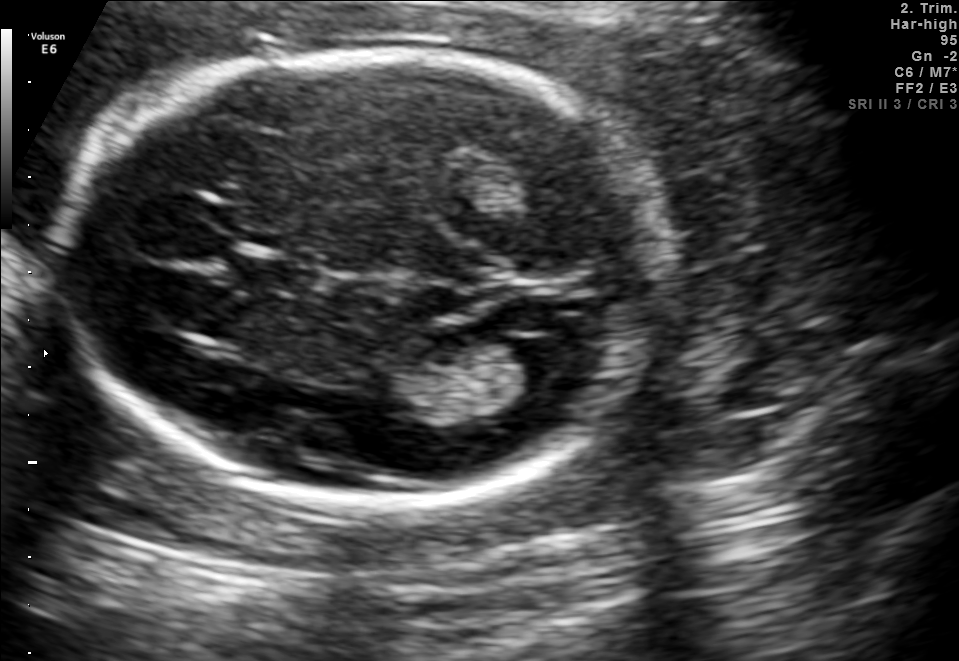
In this fetal brain, trans-ventricular plane, give bounding boxes for the head outline, cavum septum pellucidum (CSP), and lateral ventricle (LV), where visible.

Head: [54,47,677,506]
CSP: [225,248,325,299]
Lateral ventricle: [508,336,585,383]